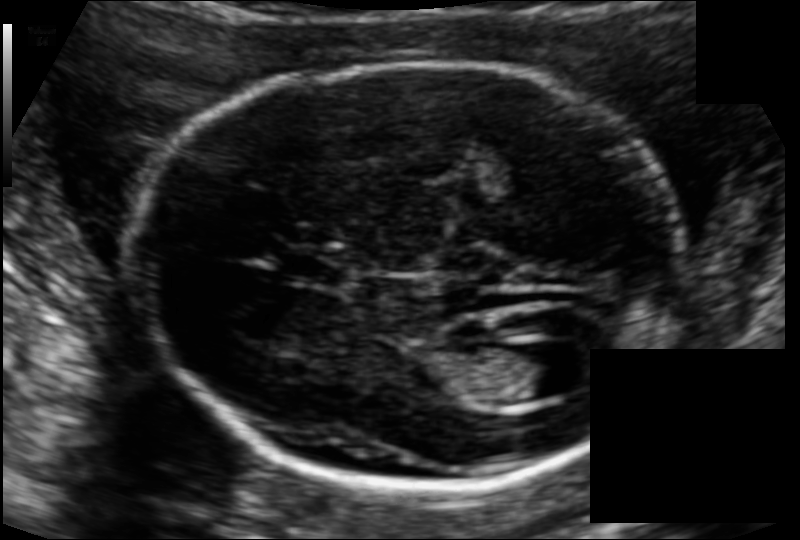
Fetal head ultrasound. Image width: 88.5 mm. Locate the lateral ventricle.

Lateral ventricle: [497,338,581,404]